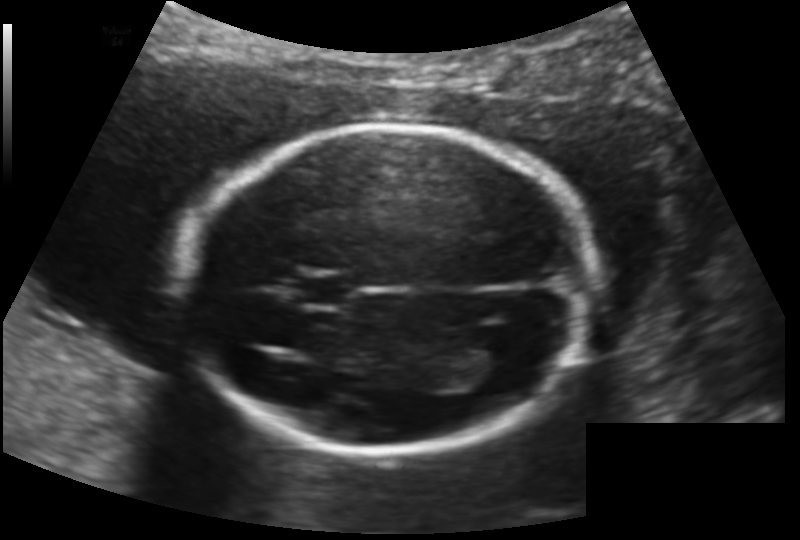
In this fetal head ultrasound, give the bounding box of the cavum septum pellucidum. Image width: 116.3 mm.

[297,275,349,305]